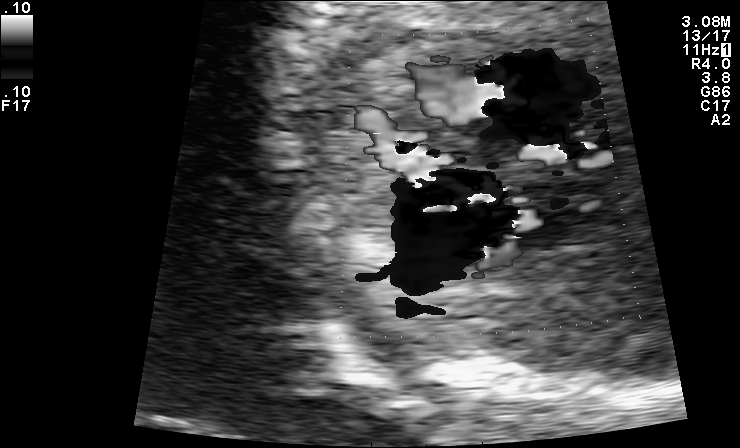
This is a 2D ultrasound frame. Does it show fetal abdomen, fetal brain, fetal femur, fetal thorax, maternal cervix, or other? If it's fetal brain and one of the three standard brain planes (trans-thalamic, trans-cerebellum, trans-ventricular), name which.

Other